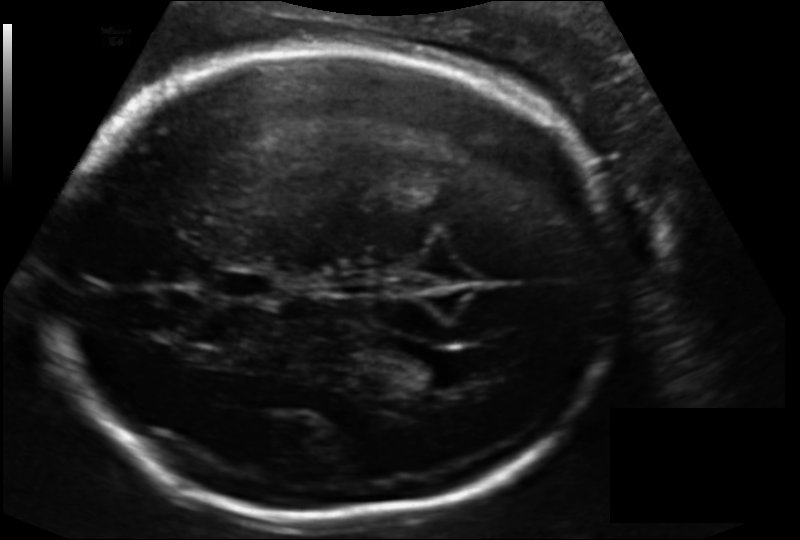
Measure the fetal head circumference shown in this ultrasound image. Image width: 124.7 mm.

Head circumference: 259.3 mm.